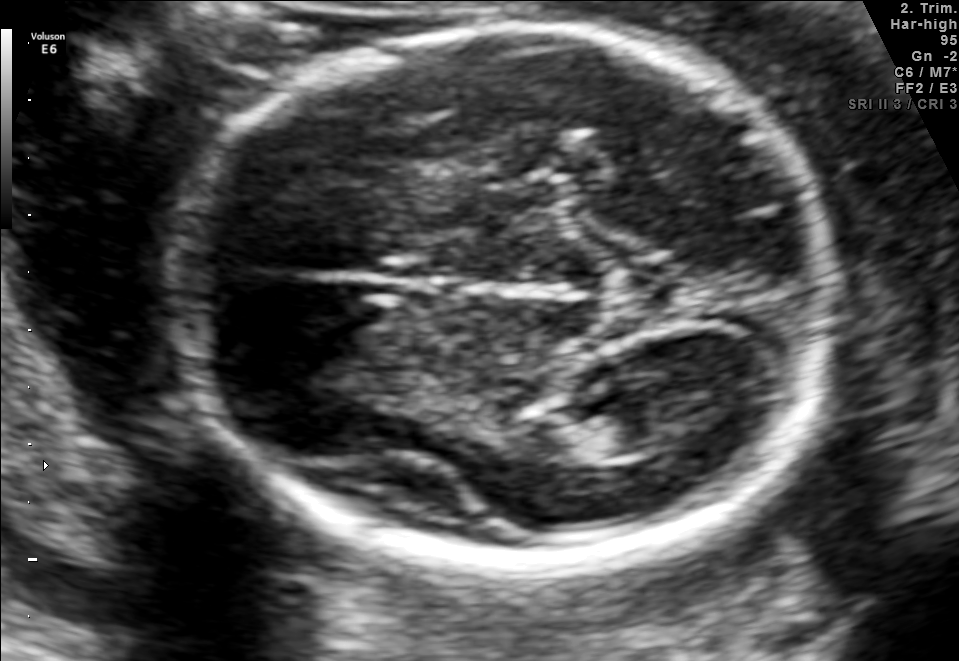
Fetal brain, trans-thalamic plane. Give [x1,y1,x2,y2] bounding boxes for each visible structure among: fetal head, CSP, LV.

Head: [169,28,834,563]
Lateral ventricle: [552,382,672,470]